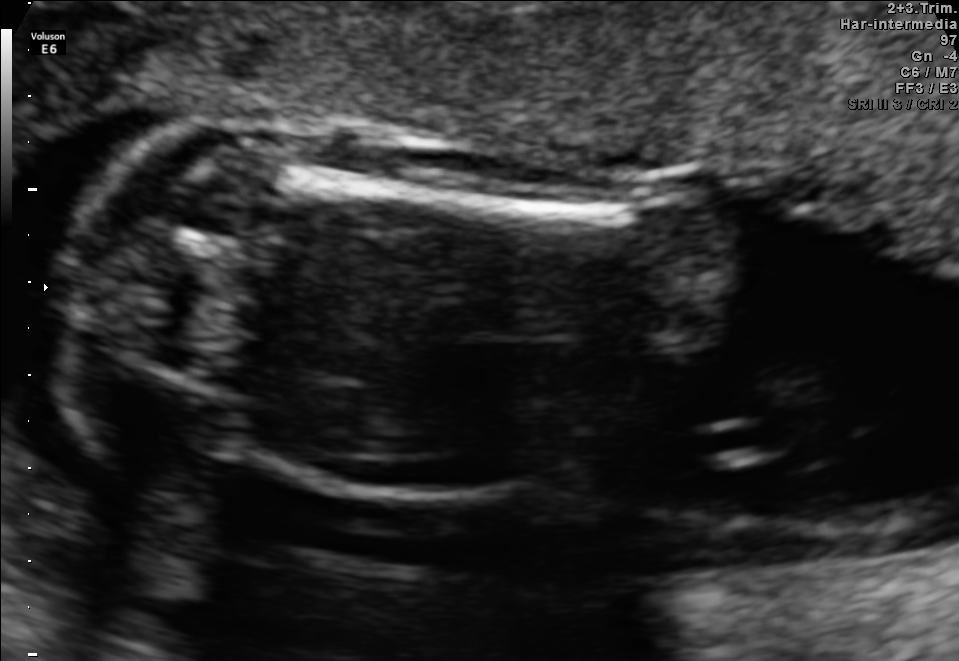
Identify the standard plane in this ultrasound image: fetal abdomen, fetal brain, fetal femur, fetal thorax, maternal cervix, or other. If it's fetal brain and one of the three standard brain planes (trans-thalamic, trans-cerebellum, trans-ventricular), name which.

Fetal femur